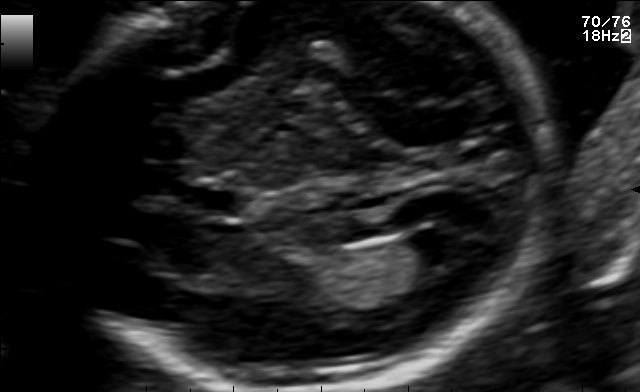
In this fetal brain, trans-ventricular plane, give the bounding box of the lateral ventricle.

[410,217,481,269]